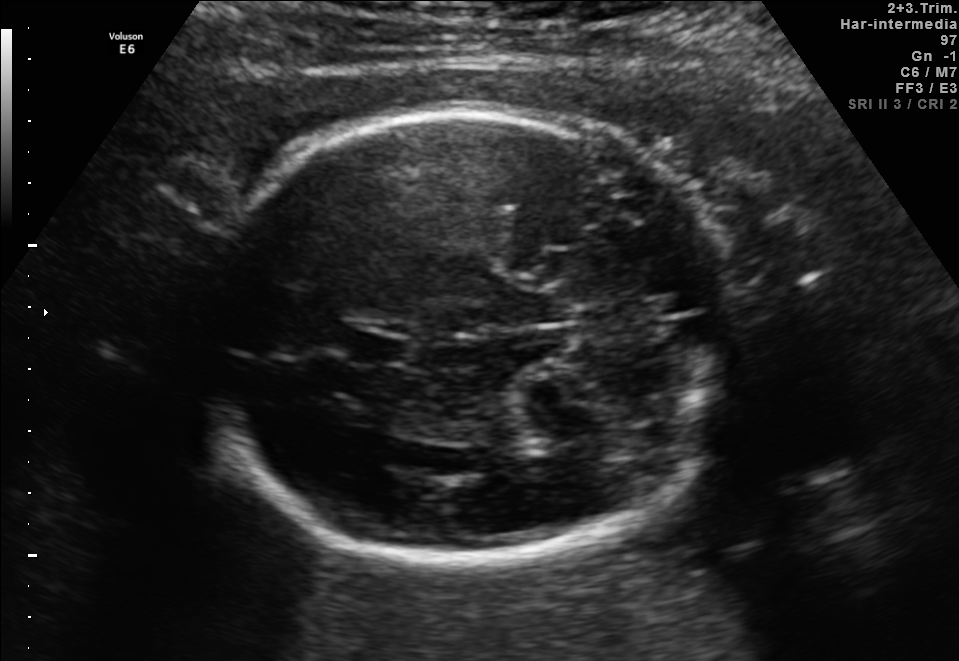
Fetal brain, trans-cerebellum plane. Locate the cavum septum pellucidum.

CSP: [348,329,410,369]